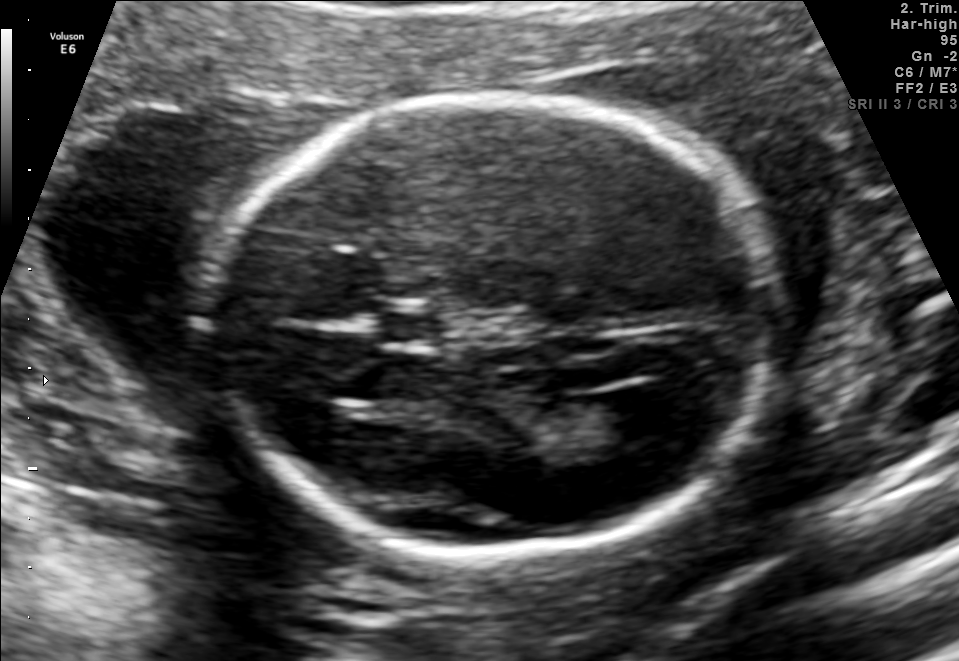
In this fetal brain, trans-ventricular plane, give the bounding box of the cavum septum pellucidum.

[370,308,460,347]